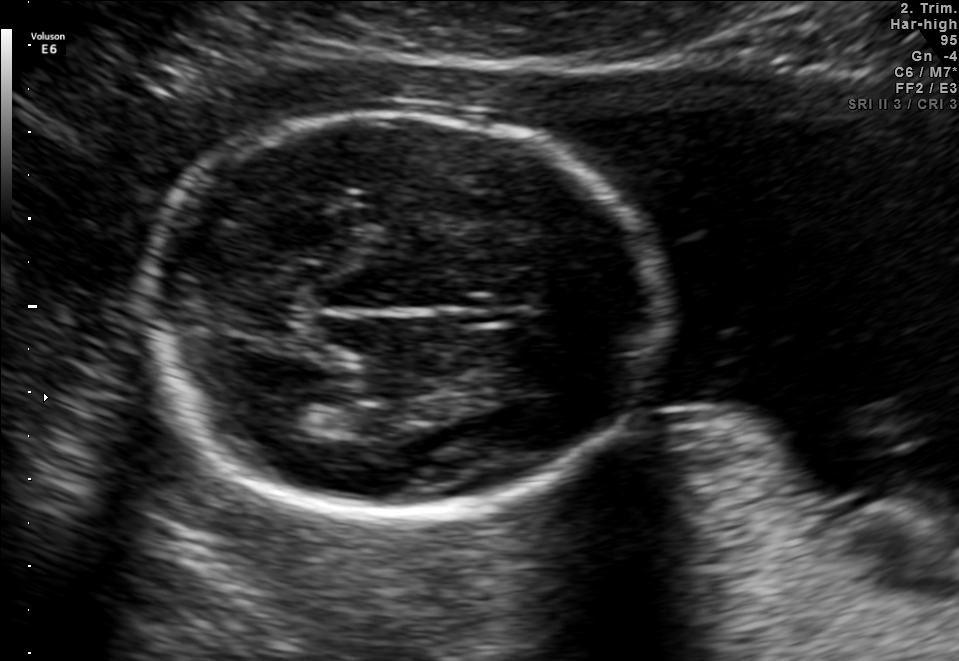
Fetal brain, trans-thalamic plane. Locate the fetal head.

Head: [138,111,667,510]